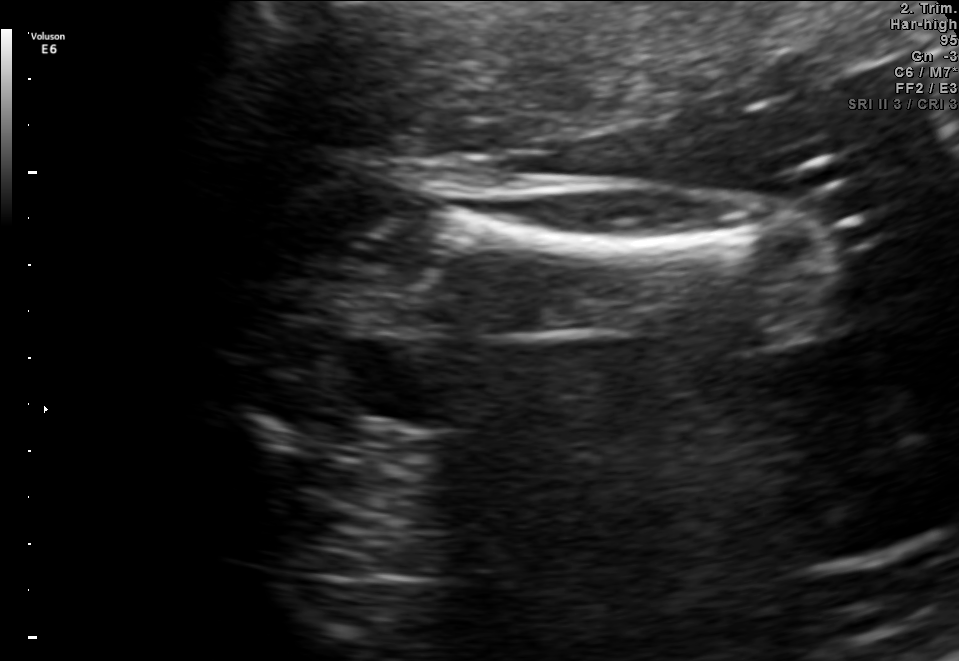
Classify this ultrasound image as one of these — fetal abdomen, fetal brain, fetal femur, fetal thorax, maternal cervix, or other. If it's fetal brain and one of the three standard brain planes (trans-thalamic, trans-cerebellum, trans-ventricular), name which.

Fetal femur